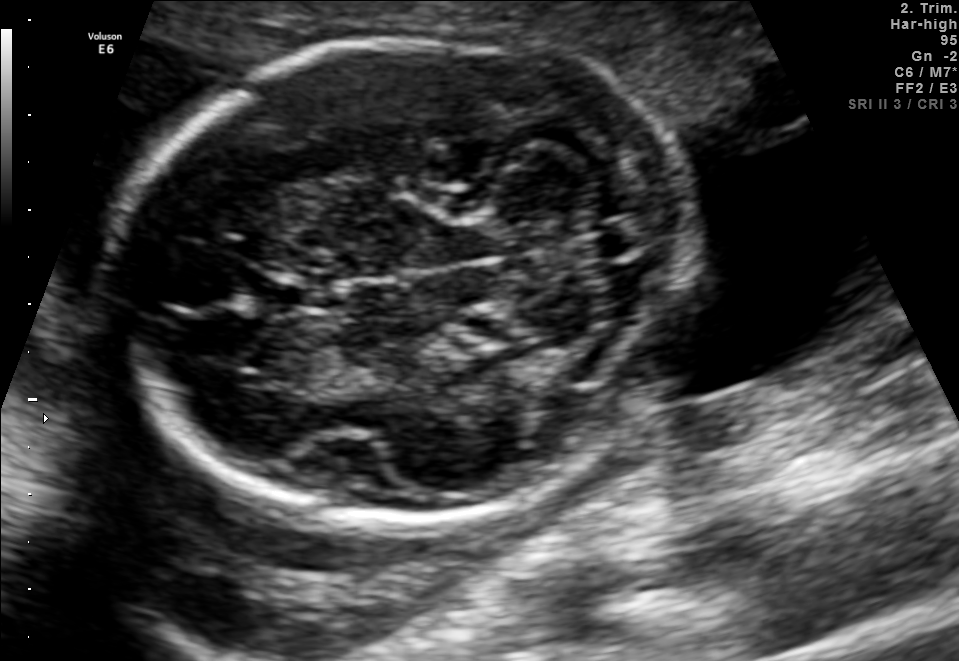
In this fetal brain, trans-cerebellum plane, give the bounding box of the cavum septum pellucidum.

[270,282,326,314]